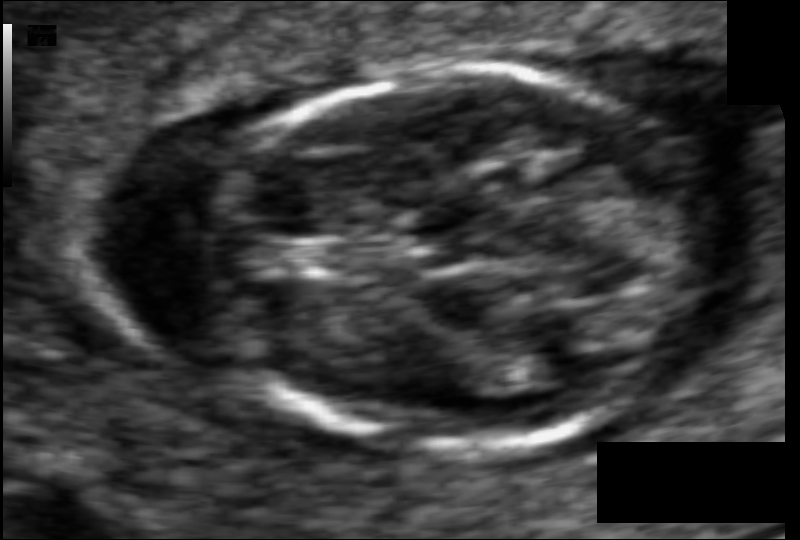
Fetal head ultrasound. Image width: 46.1 mm. Where is the fetal head?

Head bounding box: [211,68,711,451]